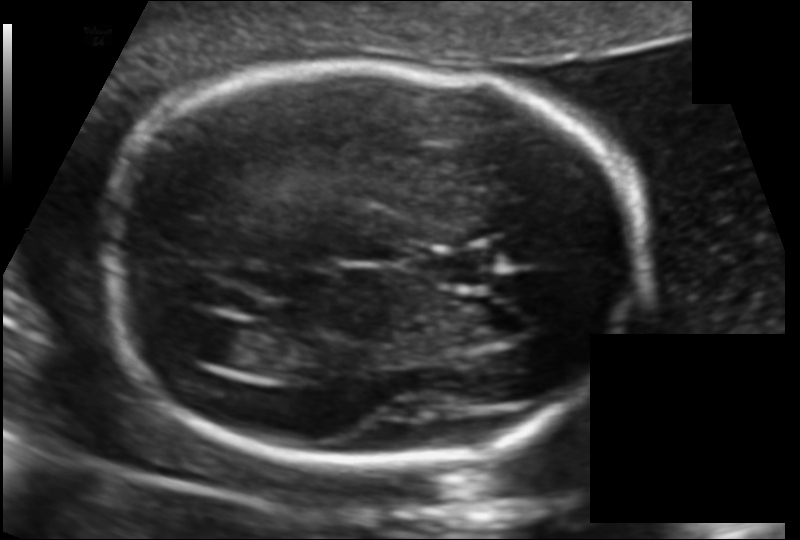
In this fetal head ultrasound, give the bounding box of the lateral ventricle. Image width: 93.9 mm.

[178,310,263,375]